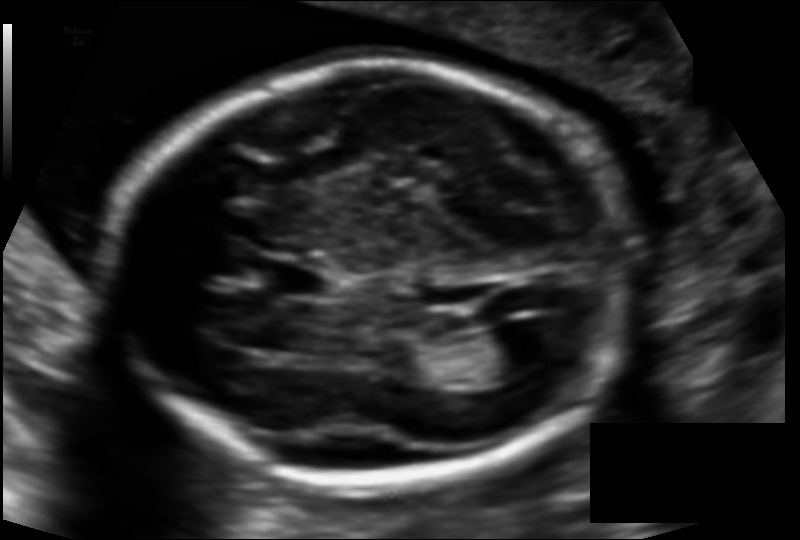
Fetal head ultrasound. Image width: 96.7 mm. Where is the cavum septum pellucidum?

CSP bounding box: [259,256,330,300]